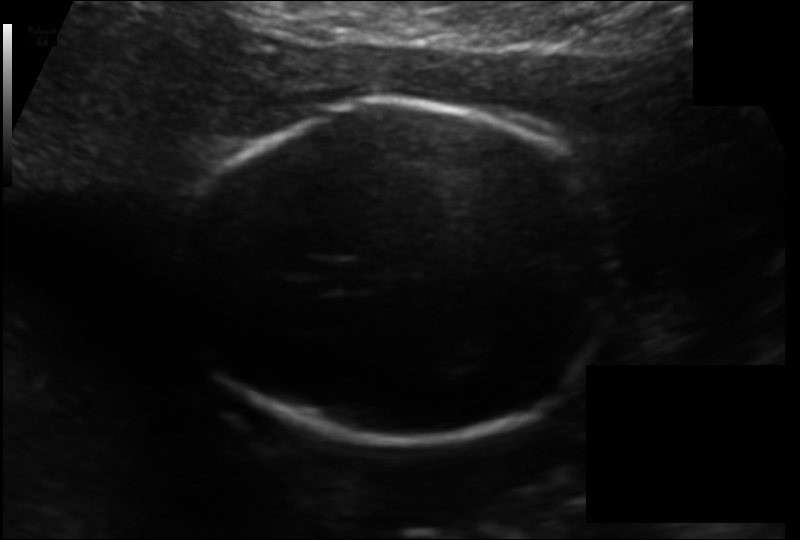
Estimate the fetal head circumference from this 2D ultrasound. Image width: 106.3 mm.

Head circumference: 168.1 mm.